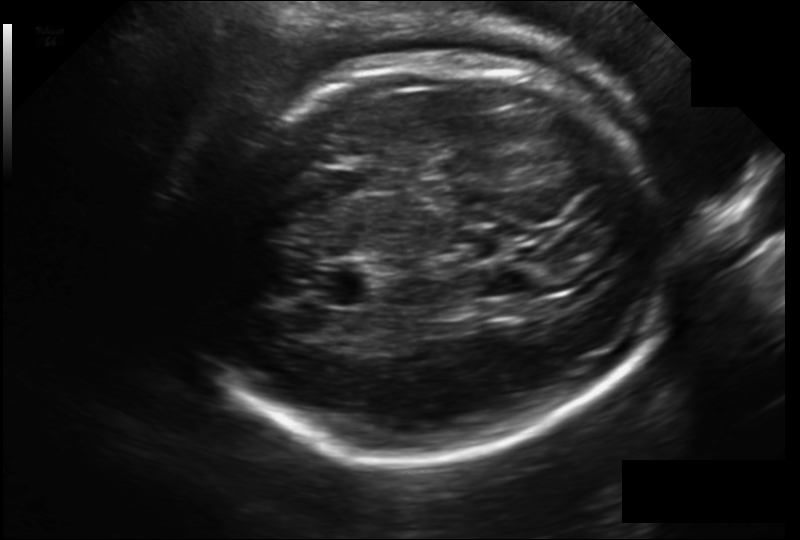
Estimate the fetal head circumference from this 2D ultrasound. Image width: 162.0 mm.

Head circumference: 286.5 mm.